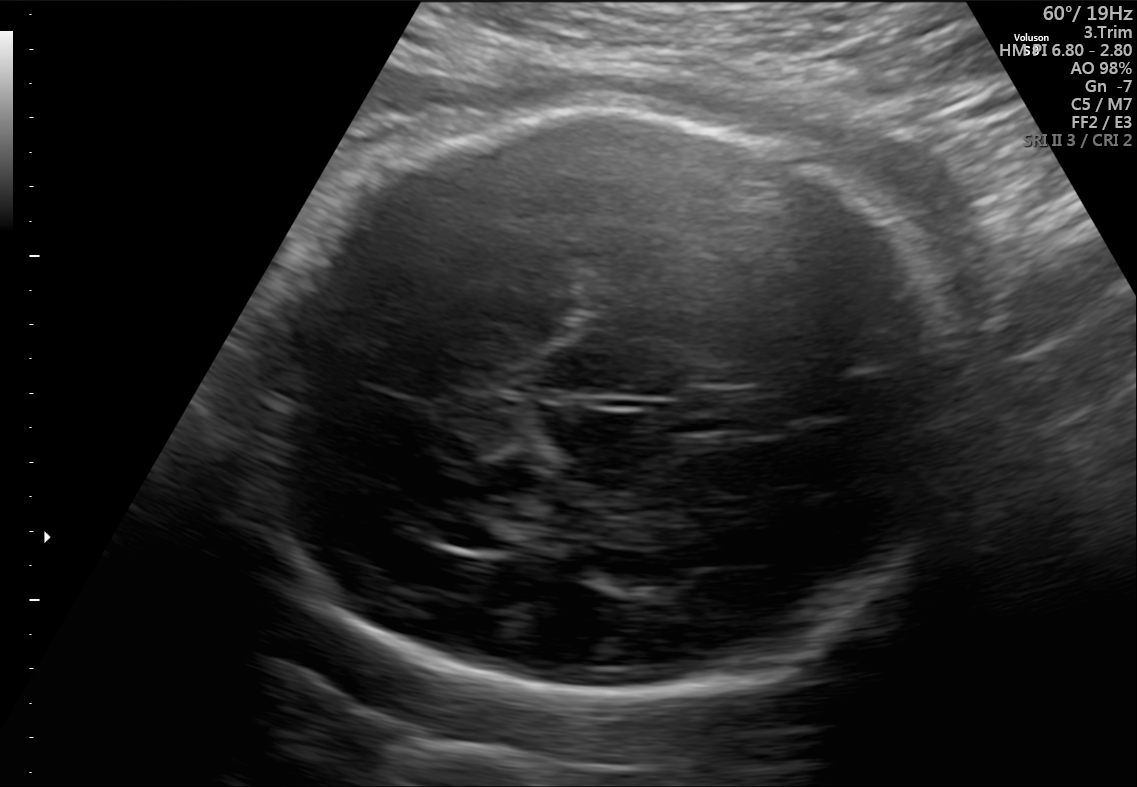
Fetal brain, trans-thalamic plane. Where is the cavum septum pellucidum?

CSP bounding box: [680,390,757,434]